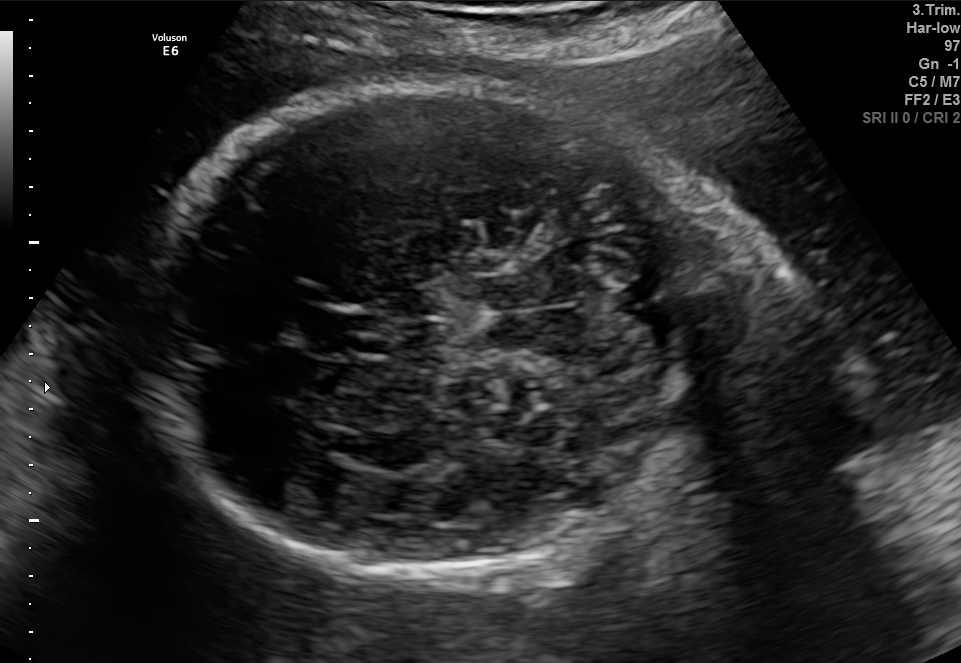
Fetal brain, trans-cerebellum plane. Where is the cavum septum pellucidum?

CSP bounding box: [306,307,382,361]